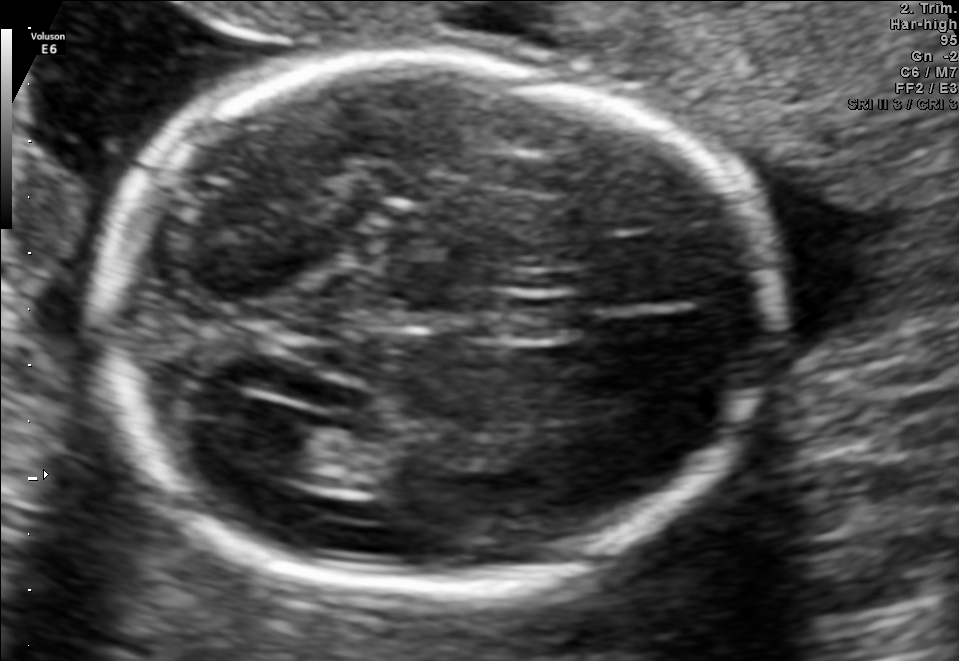
In this fetal brain, trans-ventricular plane, give the bounding box of the lateral ventricle.

[207,388,324,482]